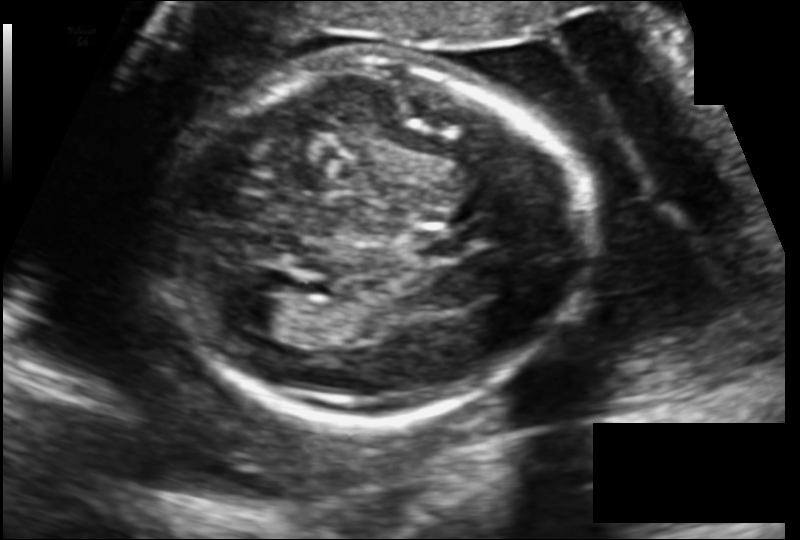
Fetal head ultrasound. Image width: 110.0 mm. Locate the fetal head.

Head: [167,60,581,423]